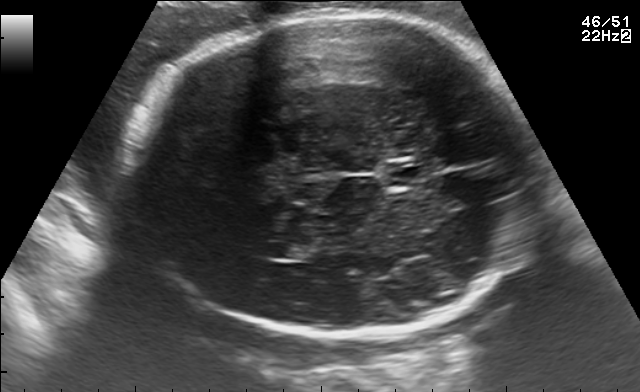
In this fetal brain, trans-thalamic plane, give the bounding box of the cavum septum pellucidum.

[387,161,427,187]